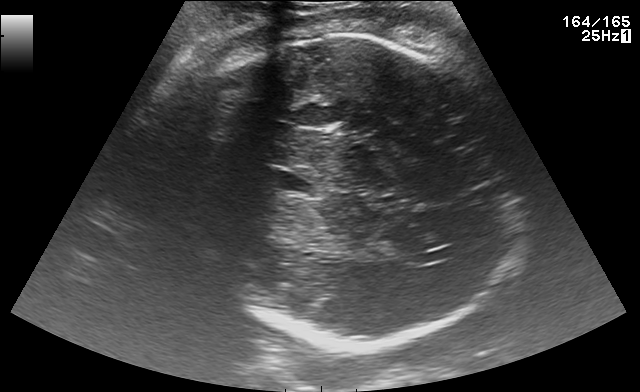
Fetal brain, trans-thalamic plane. Where is the fetal head?

Head bounding box: [190,36,516,346]